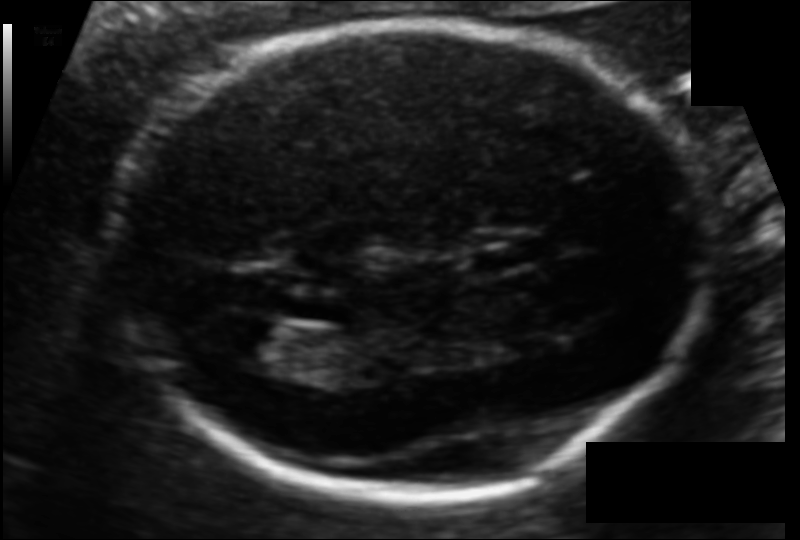
In this fetal head ultrasound, give the bounding box of the cavum septum pellucidum. Image width: 85.1 mm.

[462,231,544,279]